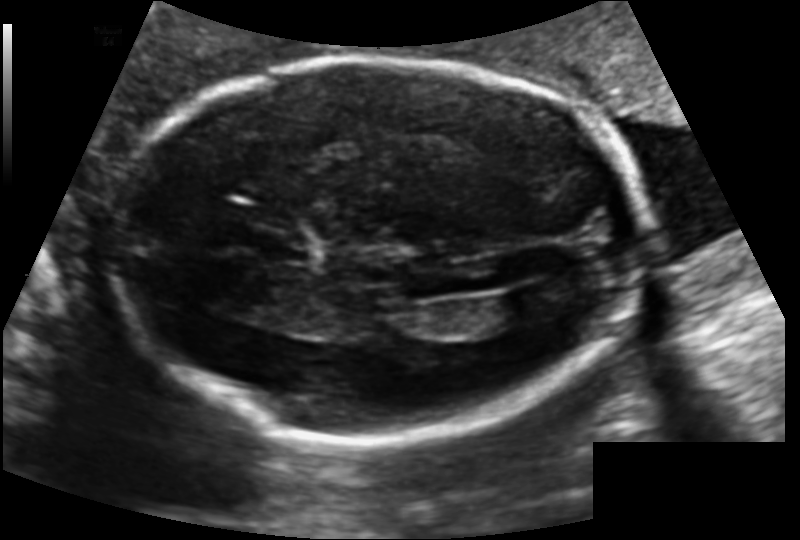
What is the fetal head circumference? Image width is 105.0 mm.

198.7 mm